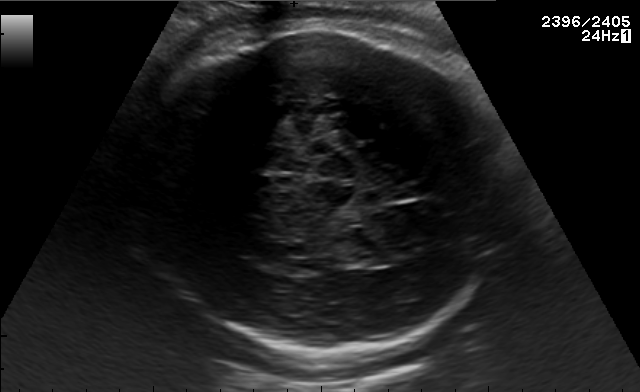
In this fetal brain, trans-thalamic plane, give bounding boxes for the head outline, cavum septum pellucidum (CSP), and lateral ventricle (LV), where visible.

Head: [139,27,506,353]